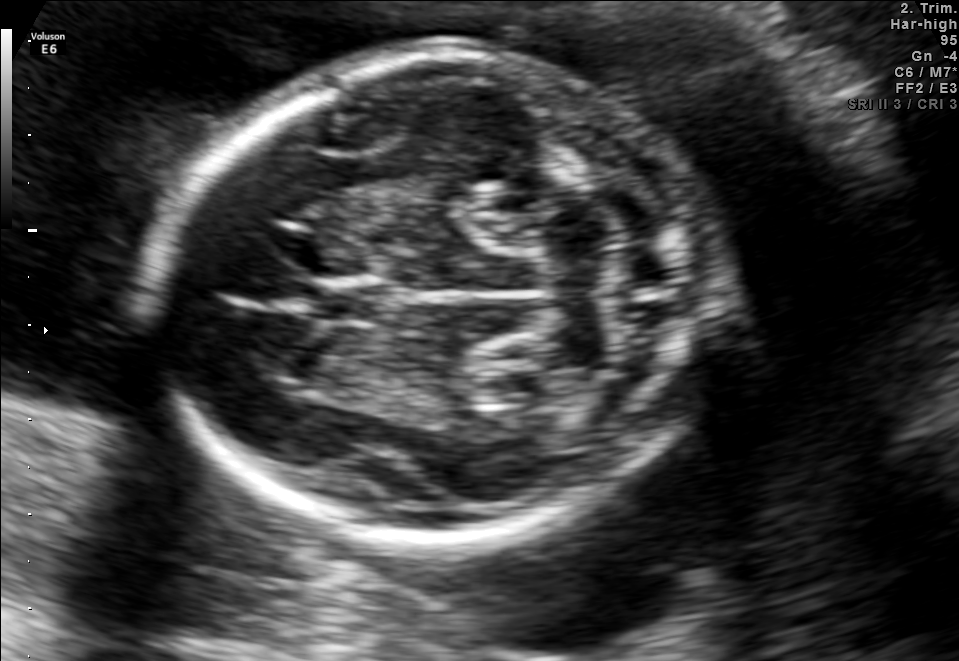
Fetal brain, trans-cerebellum plane. Where is the fetal head?

Head bounding box: [154,51,715,538]